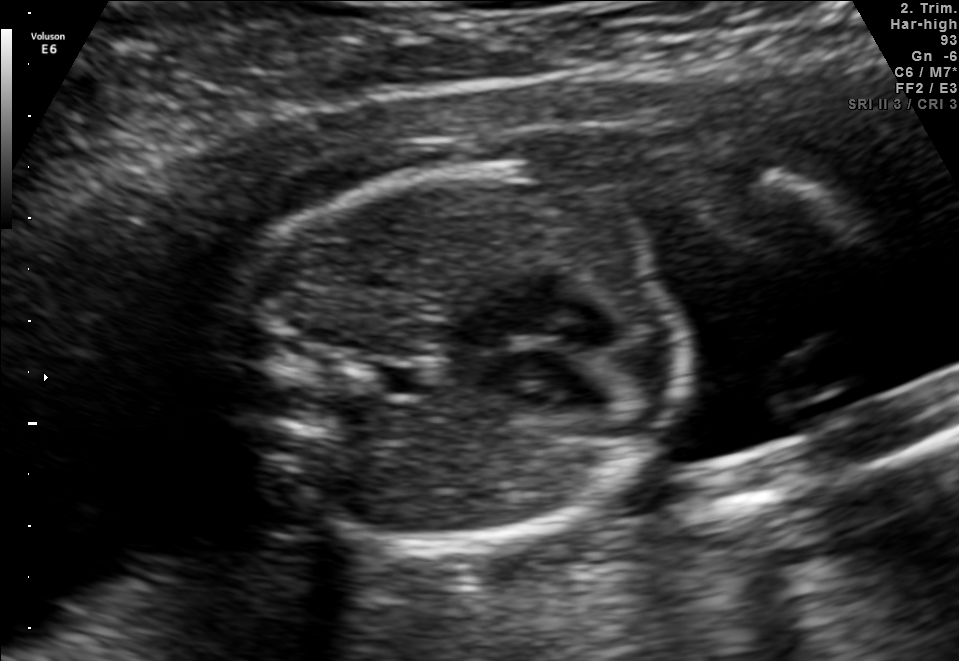
Classify this ultrasound image as one of these — fetal abdomen, fetal brain, fetal femur, fetal thorax, maternal cervix, or other. If it's fetal brain and one of the three standard brain planes (trans-thalamic, trans-cerebellum, trans-ventricular), name which.

Fetal thorax